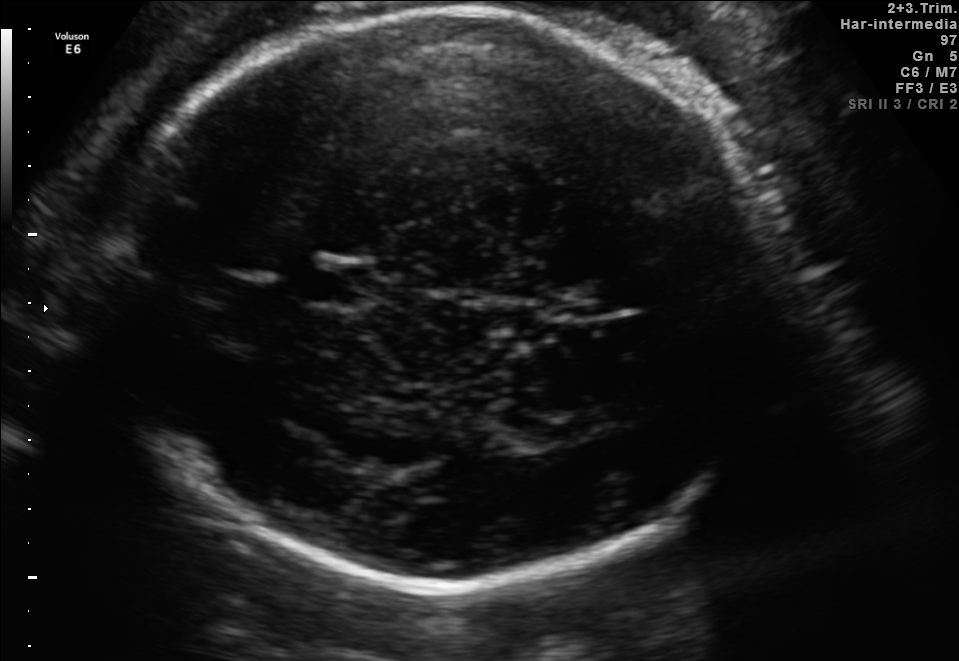
Fetal brain, trans-thalamic plane. Locate the fetal head.

Head: [105,11,792,582]